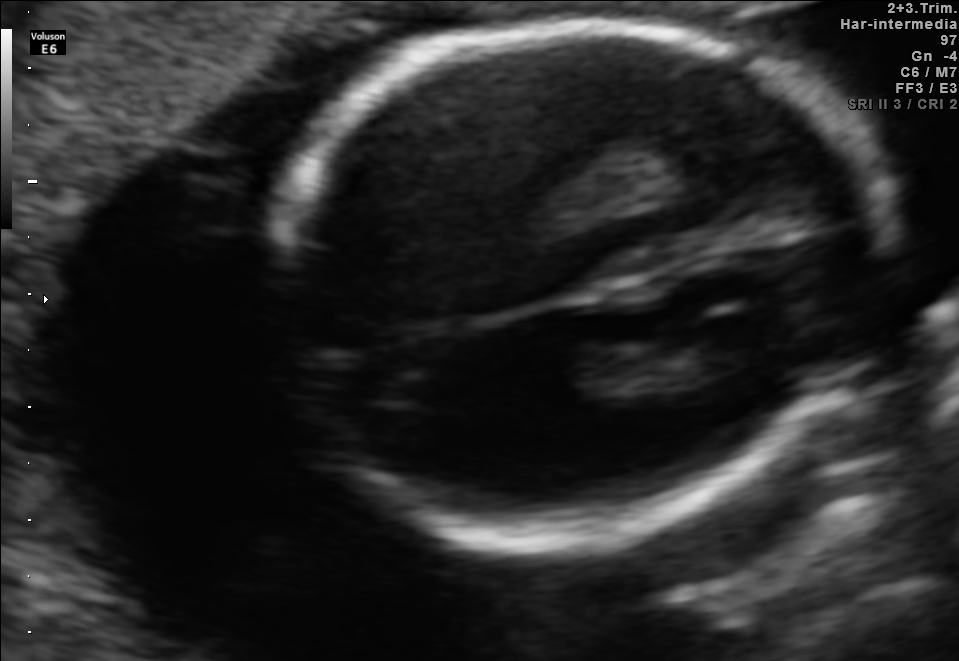
Fetal brain, trans-thalamic plane. Locate the fetal head and, if visible, the cavum septum pellucidum (CSP) and lateral ventricle (LV). Give bounding boxes as [x1,y1,x2,y2].

Head: [263,20,874,541]